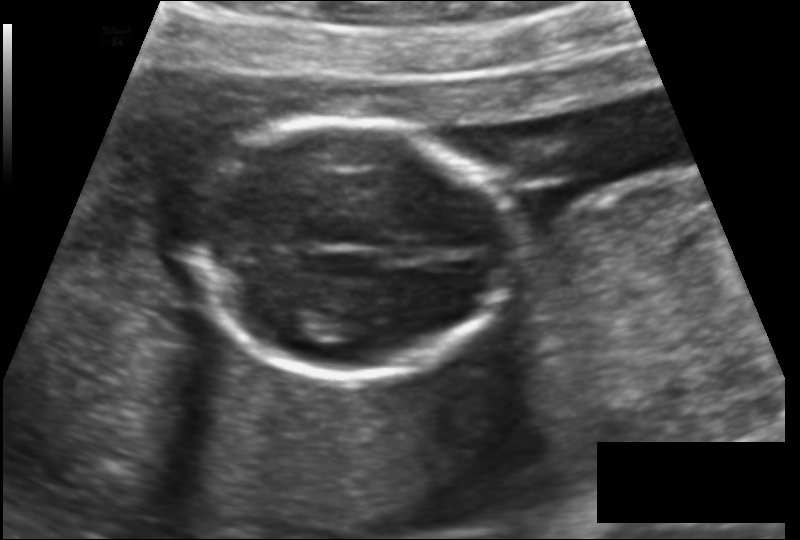
Estimate the fetal head circumference from this 2D ultrasound.

Head circumference: 126.2 mm (image width 109.0 mm).